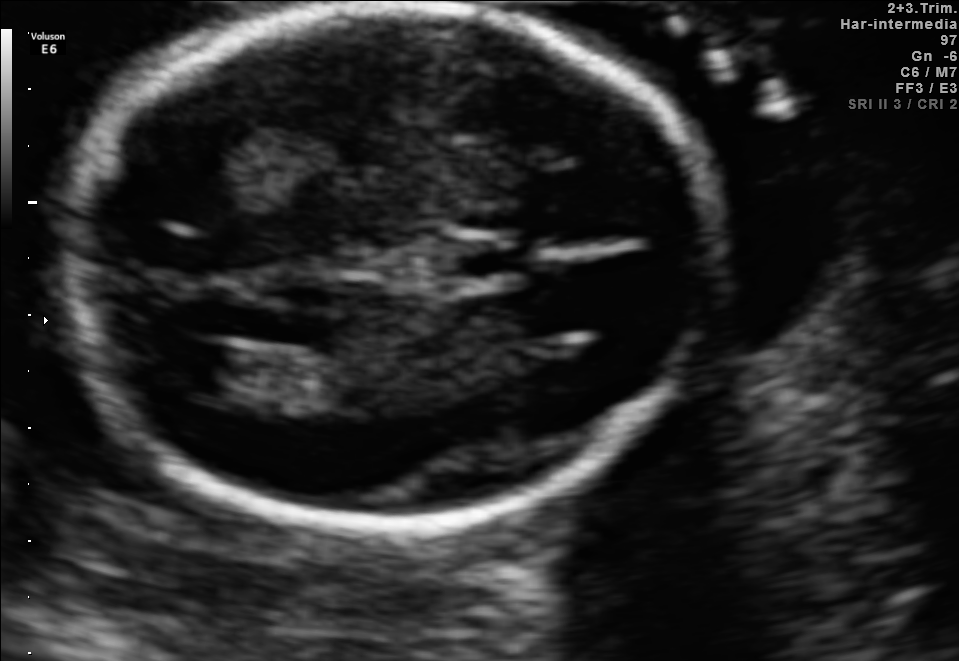
Fetal brain, trans-ventricular plane. Where is the cavum septum pellucidum?

CSP bounding box: [448,243,521,275]